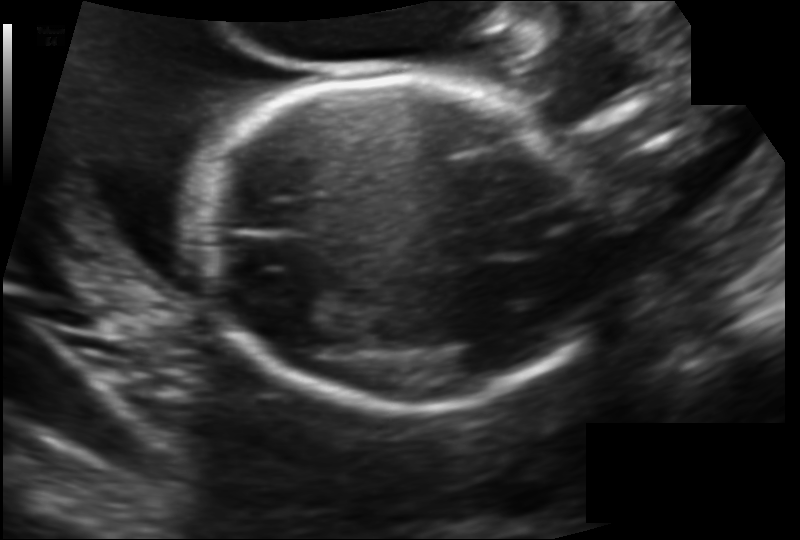
Measure the fetal head circumference shown in this ultrasound image. Image width: 110.4 mm.

Head circumference: 165.2 mm.